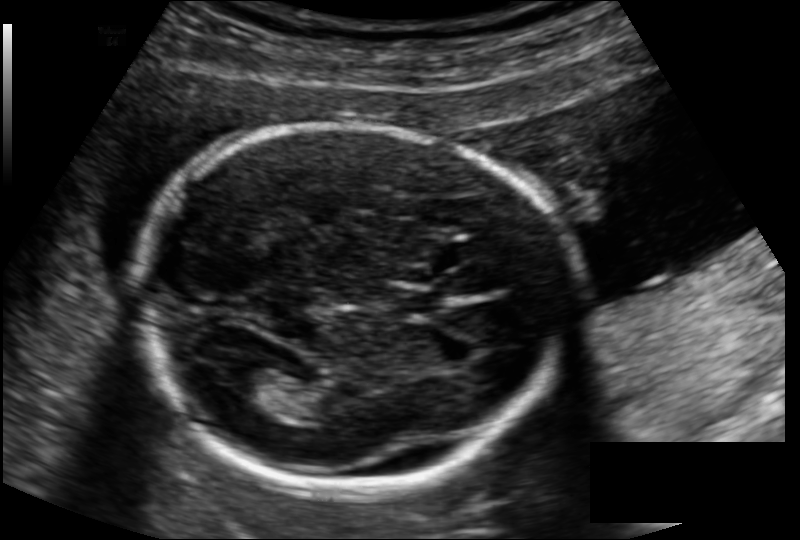
Measure the fetal head circumference shown in this ultrasound image. Image width: 107.6 mm.

Head circumference: 172.7 mm.